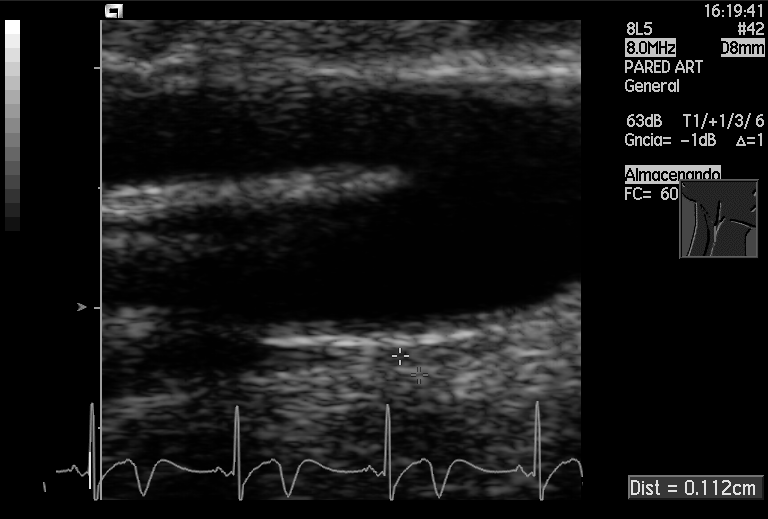
Identify the standard plane in this ultrasound image: fetal abdomen, fetal brain, fetal femur, fetal thorax, maternal cervix, or other. If it's fetal brain and one of the three standard brain planes (trans-thalamic, trans-cerebellum, trans-ventricular), name which.

Other